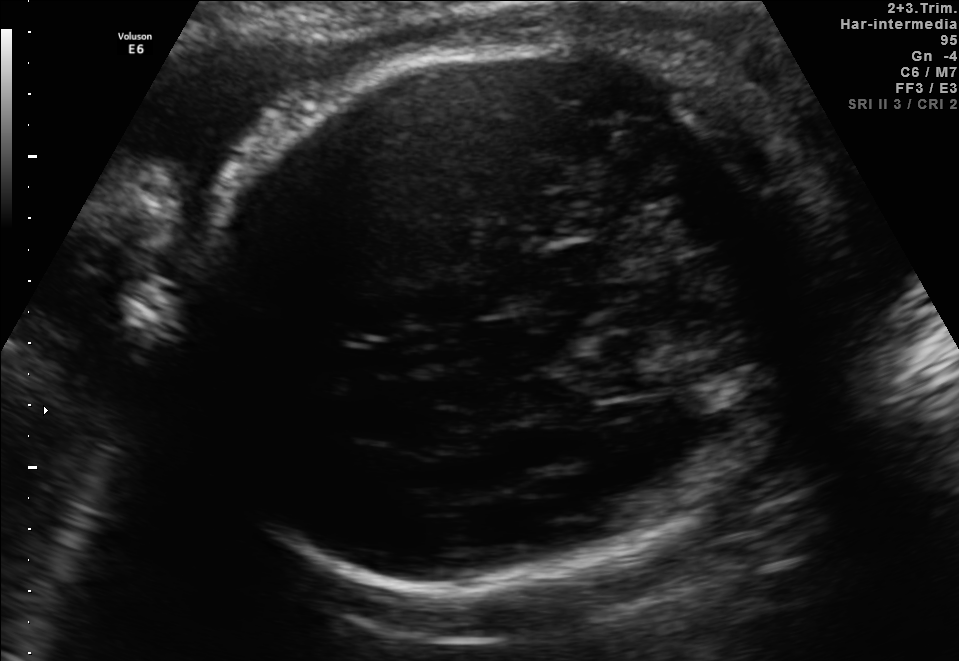
In this fetal brain, trans-cerebellum plane, give the bounding box of the fetal head.

[187,44,762,587]